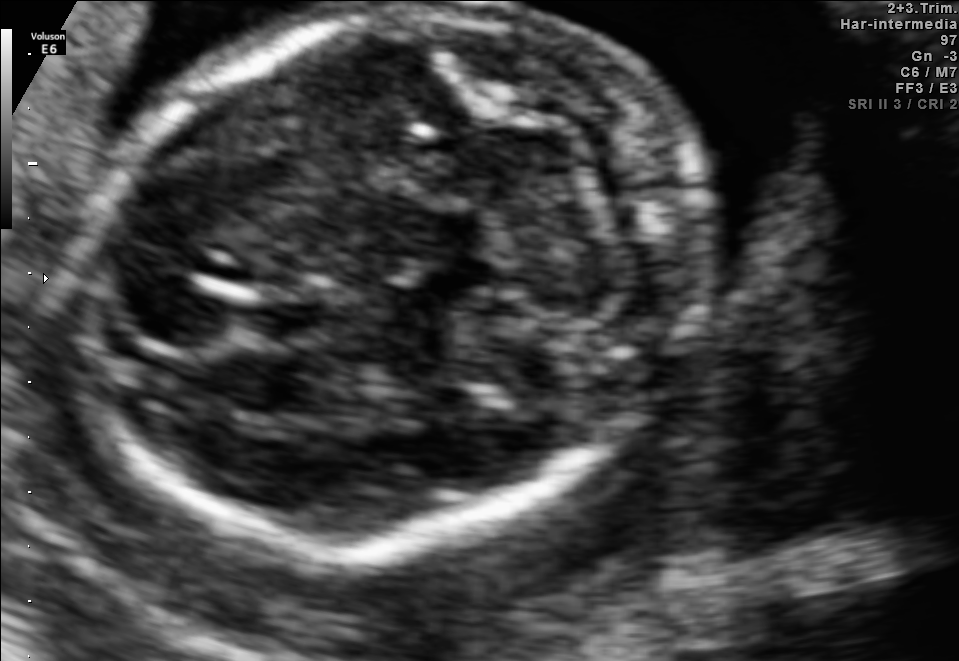
Which standard ultrasound plane is shown: fetal abdomen, fetal brain, fetal femur, fetal thorax, maternal cervix, or other? If it's fetal brain and one of the three standard brain planes (trans-thalamic, trans-cerebellum, trans-ventricular), name which.

Fetal brain (trans-cerebellum plane)